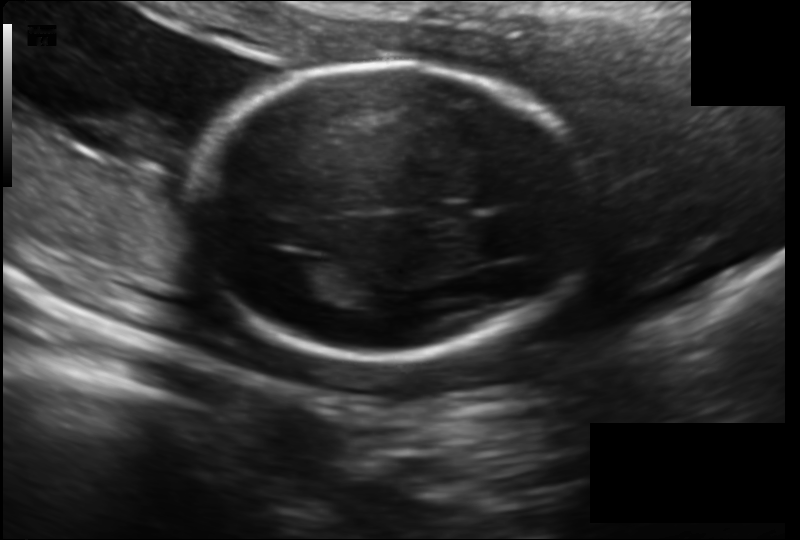
Estimate the fetal head circumference from this 2D ultrasound.

Head circumference: 180.8 mm (image width 126.8 mm).